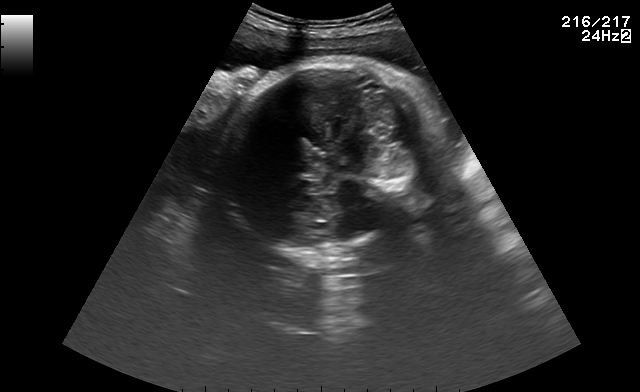
Fetal brain, trans-cerebellum plane. Where is the fetal head?

Head bounding box: [216,62,438,248]